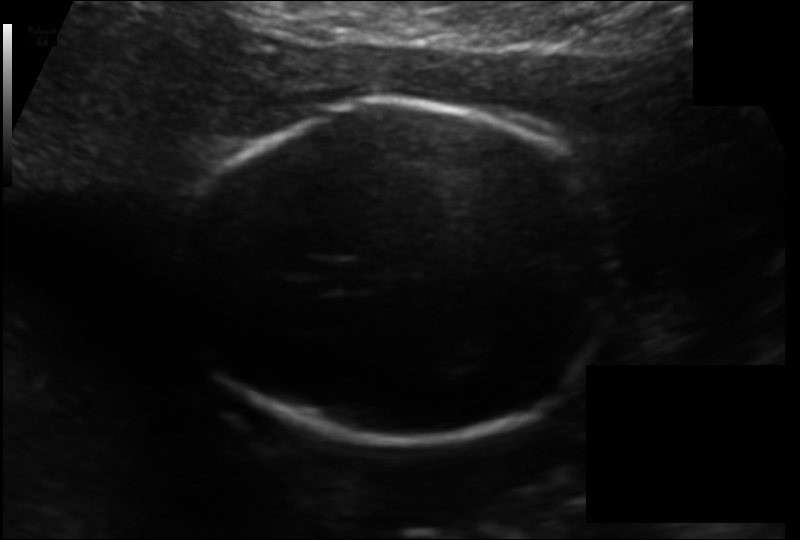
Fetal head ultrasound. Image width: 106.3 mm. Locate the fetal head and, if visible, the cavum septum pellucidum (CSP) and lateral ventricle (LV). Give bounding boxes as [x1,y1,x2,y2].

Head: [184,100,624,442]